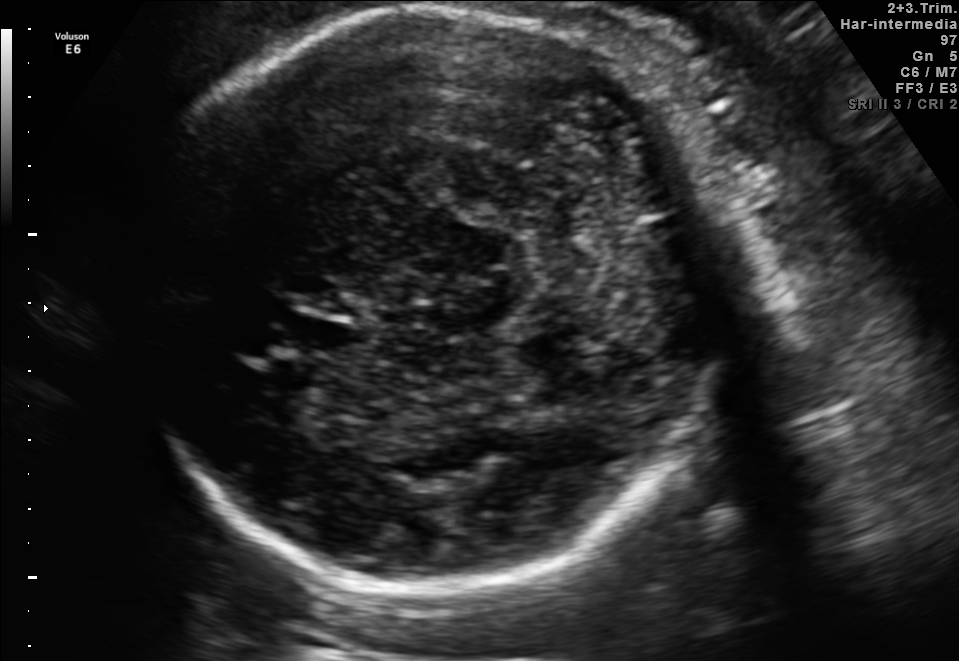
Fetal brain, trans-cerebellum plane. Where is the fetal head?

Head bounding box: [127,8,744,587]